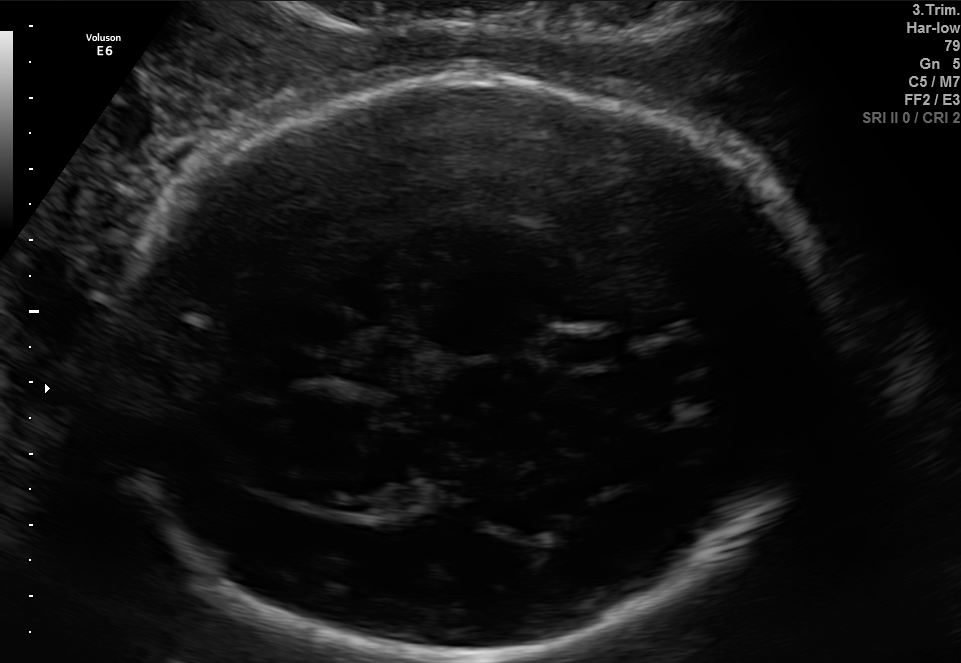
This is a 2D ultrasound frame. Does it show fetal abdomen, fetal brain, fetal femur, fetal thorax, maternal cervix, or other? If it's fetal brain and one of the three standard brain planes (trans-thalamic, trans-cerebellum, trans-ventricular), name which.

Fetal brain (trans-thalamic plane)